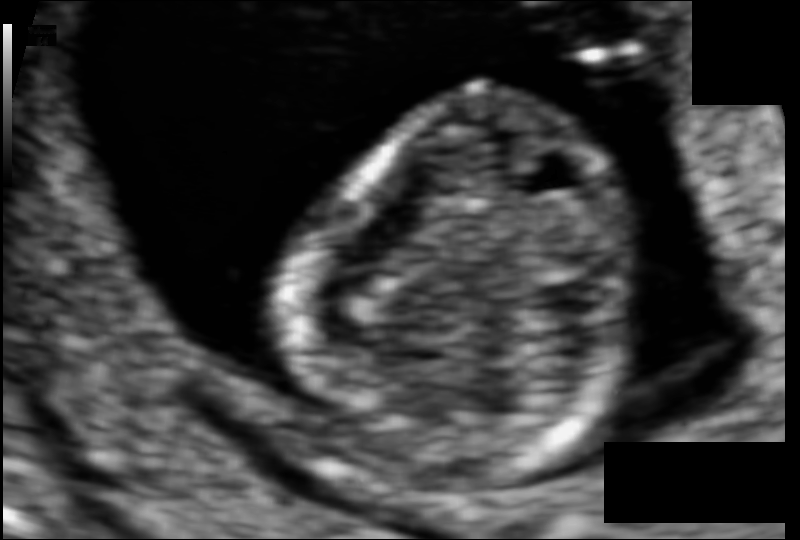
Estimate the fetal head circumference from this 2D ultrasound. Image width: 48.3 mm.

Head circumference: 69.3 mm.